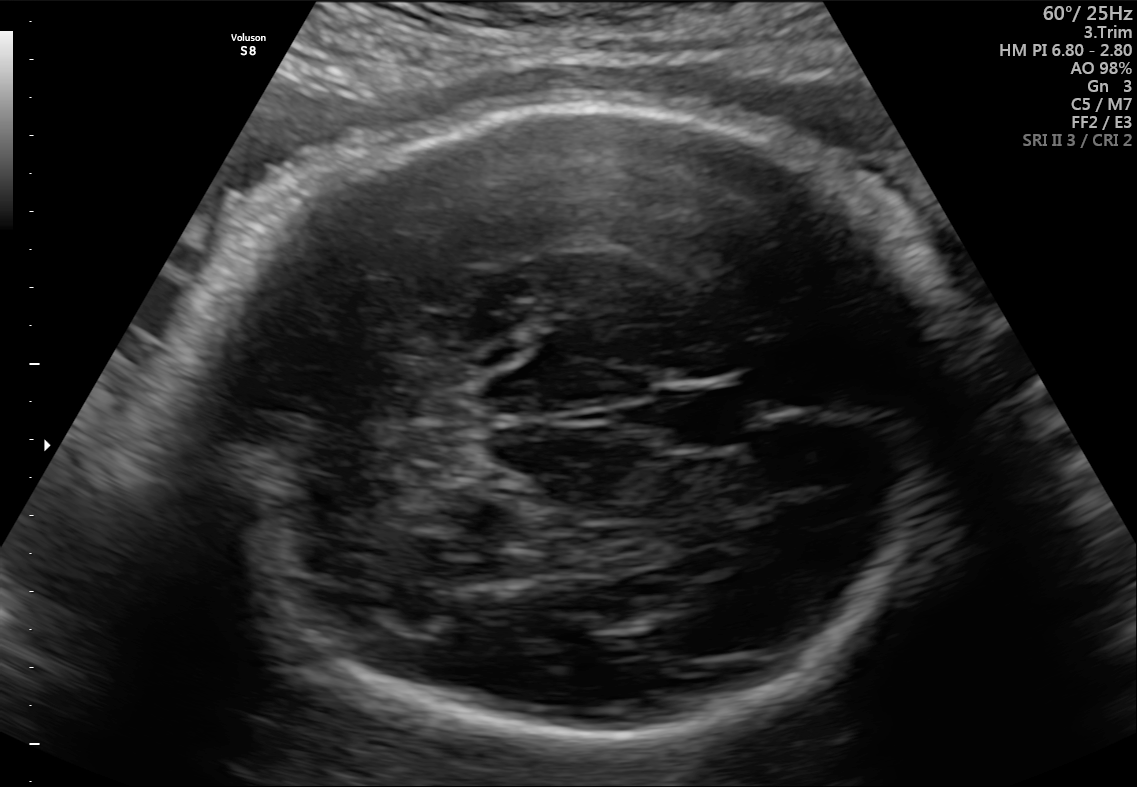
In this fetal brain, trans-cerebellum plane, give bounding boxes for the head outline, cavum septum pellucidum (CSP), and lateral ventricle (LV), where visible.

Head: [184,106,953,743]
CSP: [656,378,752,459]